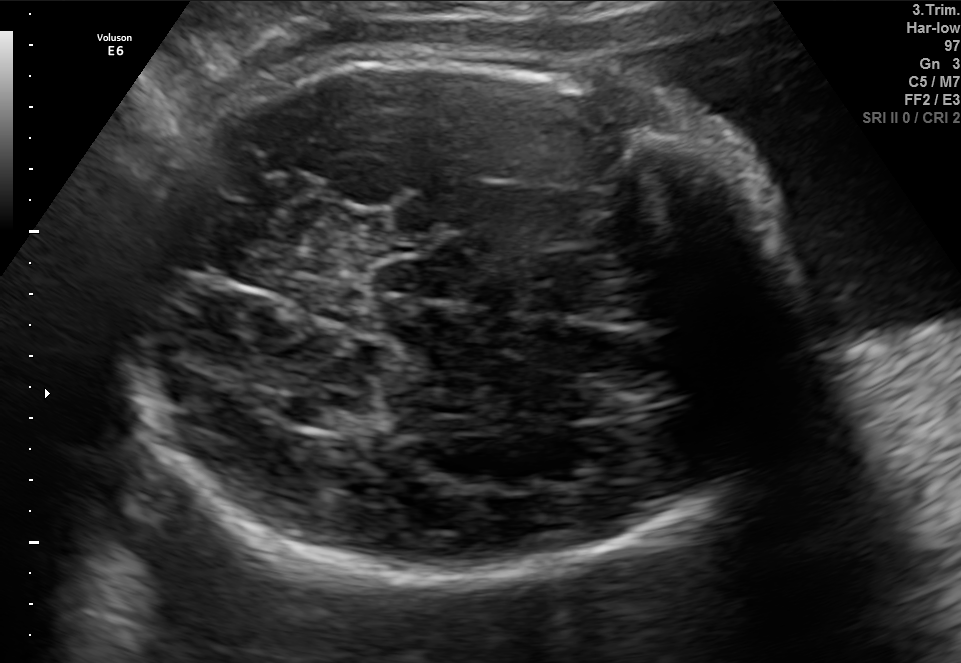
Fetal brain, trans-thalamic plane. Where is the fetal head?

Head bounding box: [107,45,804,584]